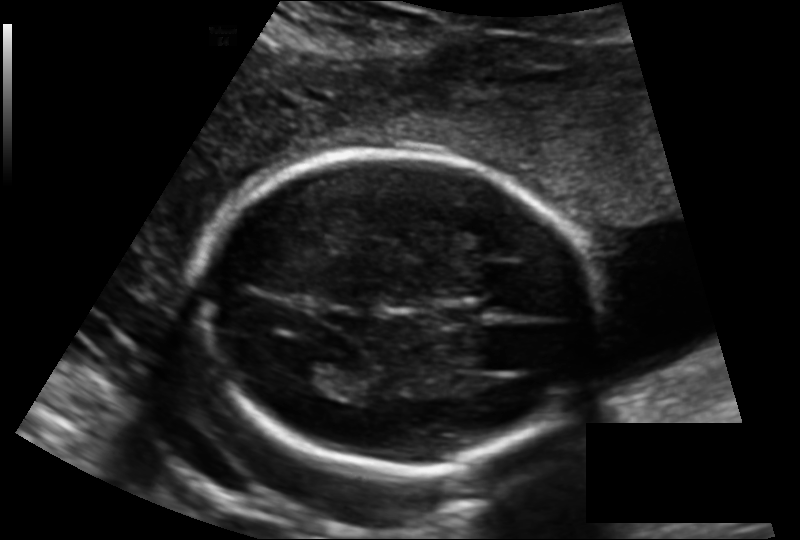
In this fetal head ultrasound, give bounding boxes for the head outline, cavum septum pellucidum (CSP), and lateral ventricle (LV), where visible. Image width: 114.7 mm.

Head: [202,150,596,472]
CSP: [434,300,482,330]
Lateral ventricle: [286,350,354,399]